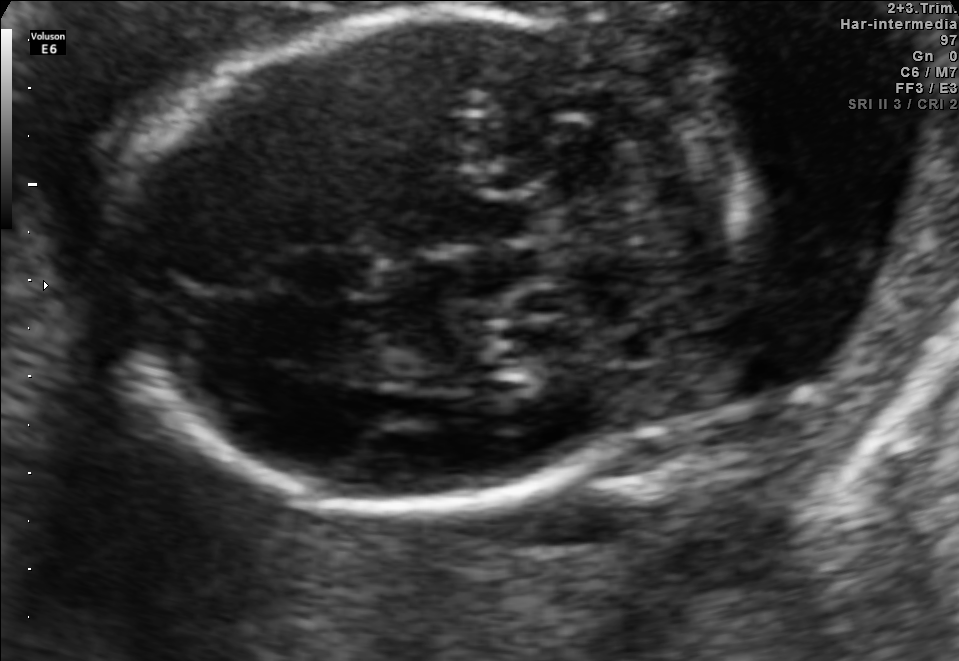
In this fetal brain, trans-cerebellum plane, give the bounding box of the fetal head.

[108,9,753,506]